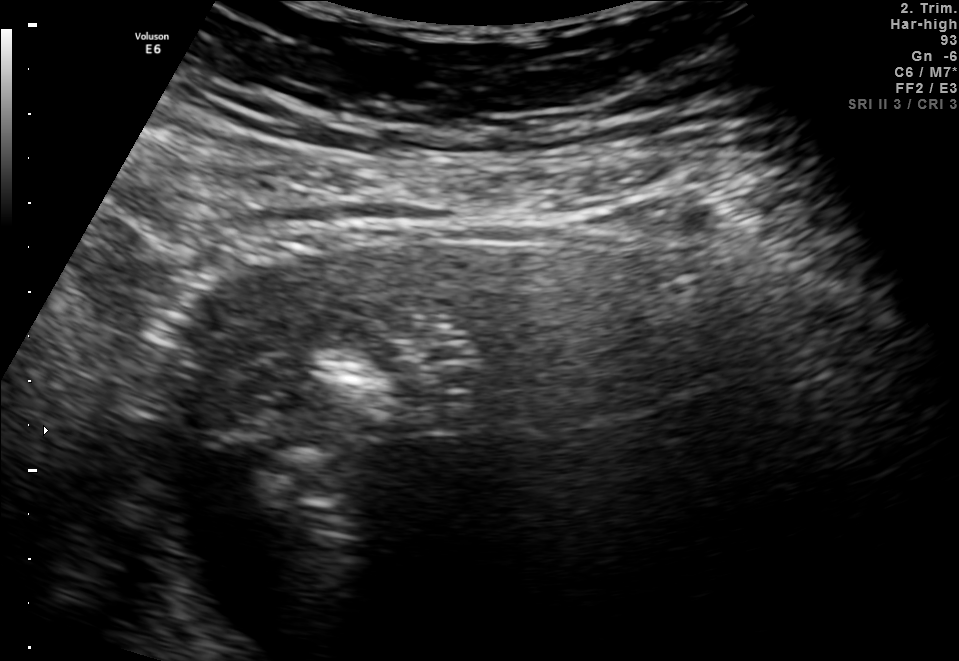
Which standard ultrasound plane is shown: fetal abdomen, fetal brain, fetal femur, fetal thorax, maternal cervix, or other? If it's fetal brain and one of the three standard brain planes (trans-thalamic, trans-cerebellum, trans-ventricular), name which.

Other